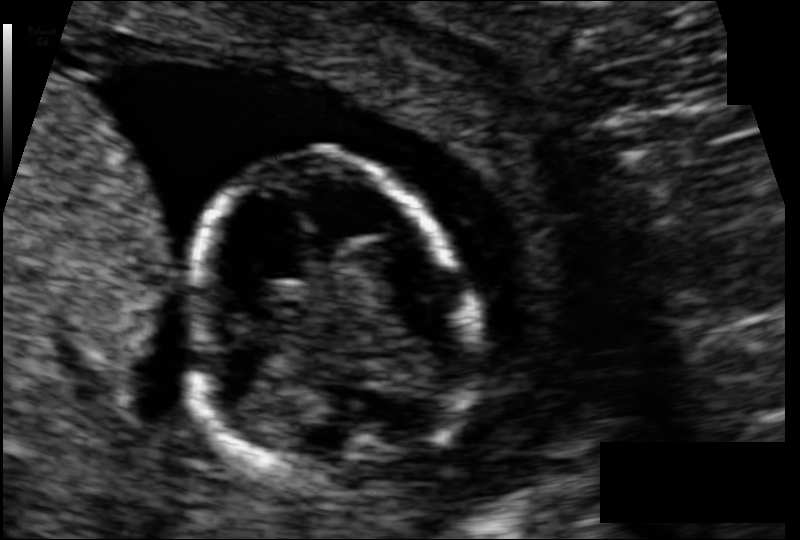
From this fetal ultrasound, estimate the head circumference (image width 60.7 mm).

Head circumference: 78.3 mm.